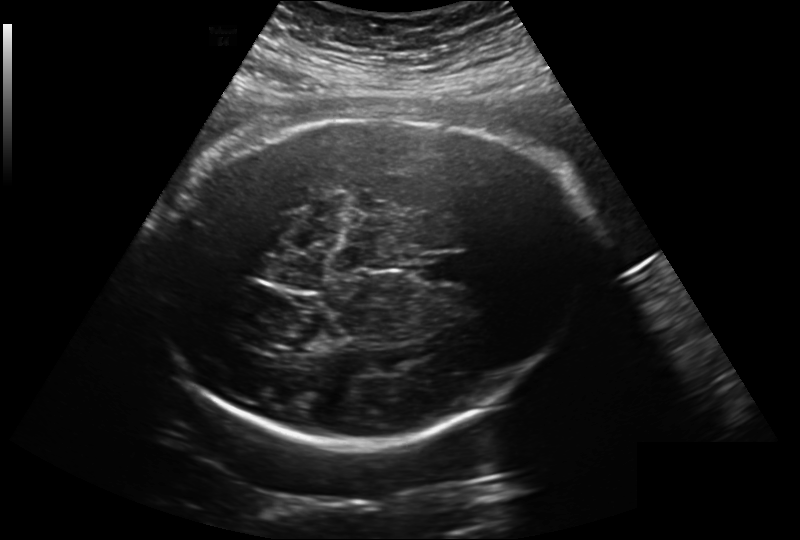
Estimate the fetal head circumference from this 2D ultrasound.

Head circumference: 323.3 mm (image width 208.0 mm).